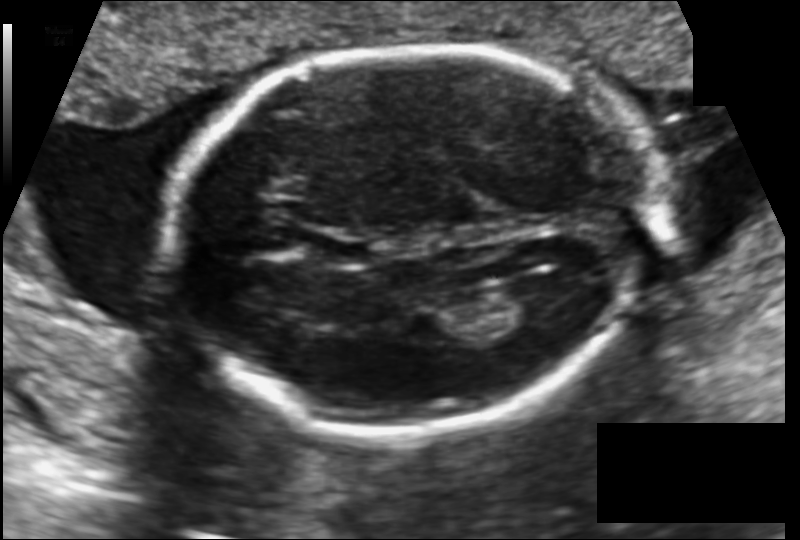
Fetal head ultrasound. Image width: 106.0 mm. Locate the cavum septum pellucidum.

CSP: [311,231,374,269]